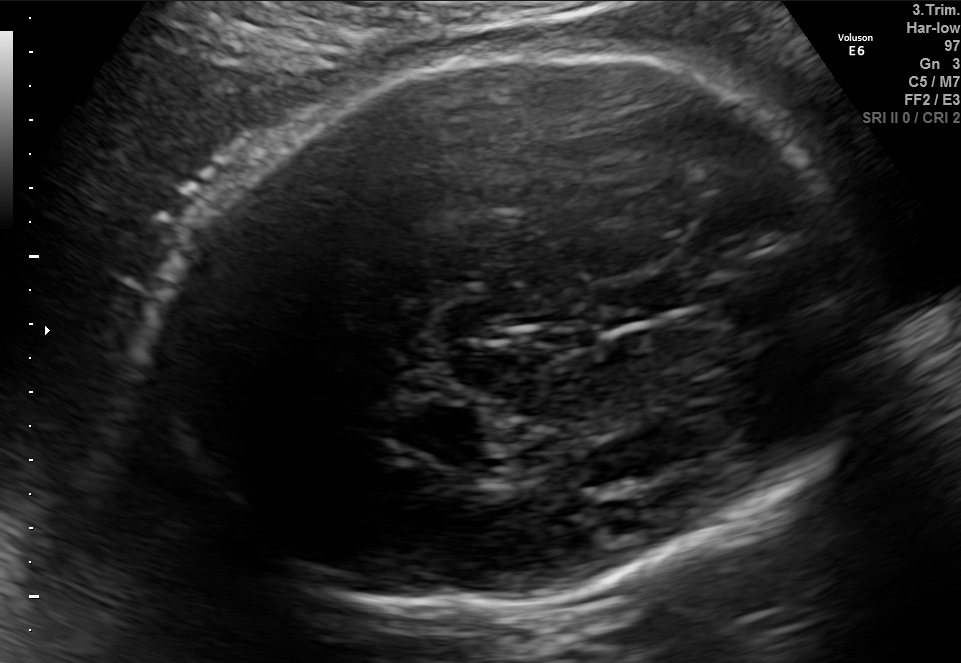
Fetal brain, trans-thalamic plane. Locate the fetal head.

Head: [150,48,863,607]